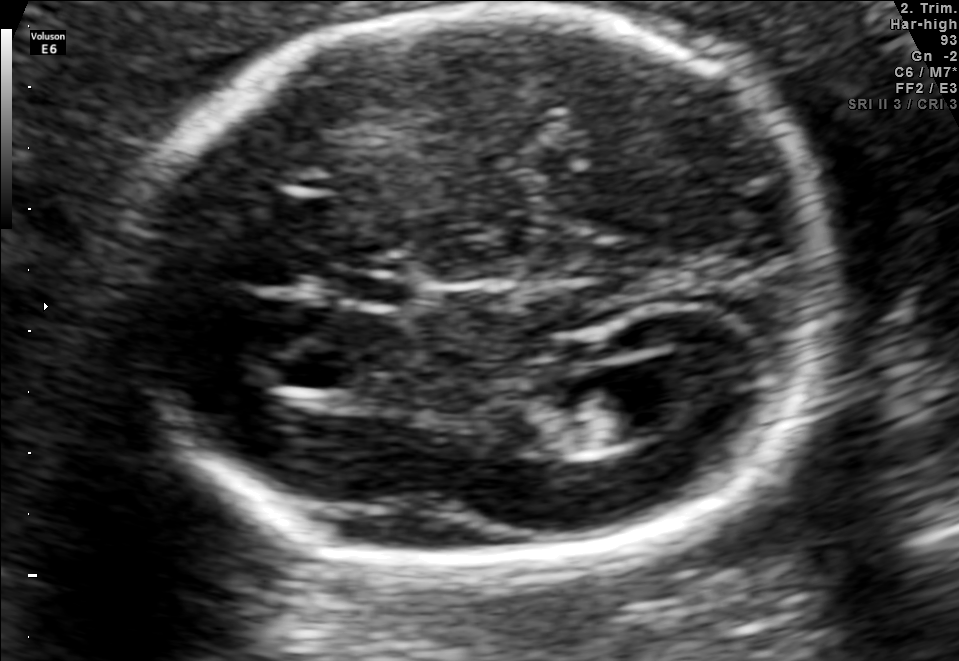
In this fetal brain, trans-ventricular plane, give the bounding box of the fetal head.

[112,4,851,579]